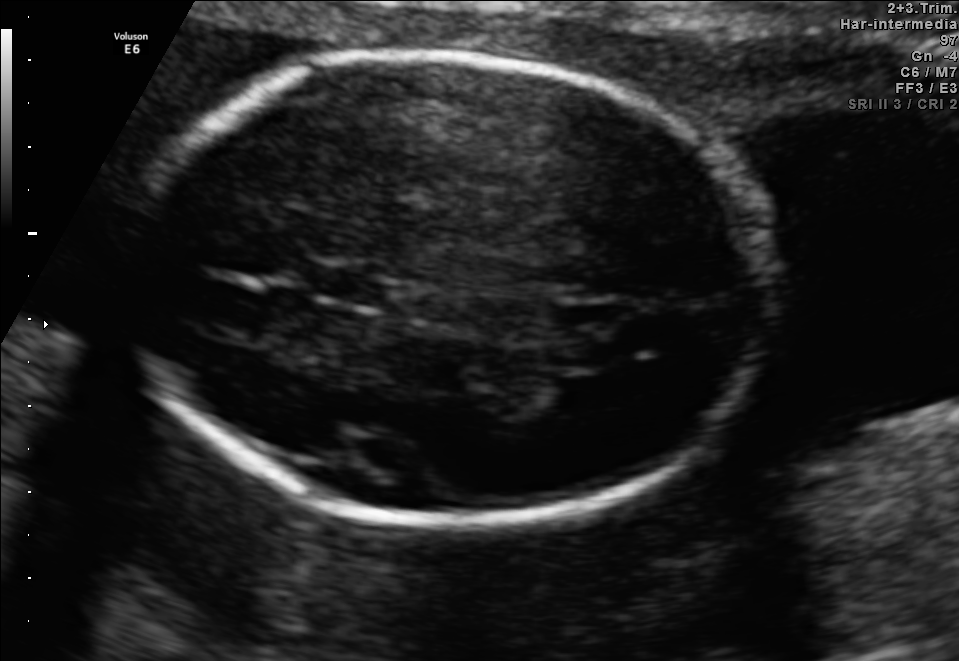
In this fetal brain, trans-thalamic plane, give bounding boxes for the head outline, cavum septum pellucidum (CSP), and lateral ventricle (LV), where visible.

Head: [123,54,770,523]
CSP: [313,261,388,311]